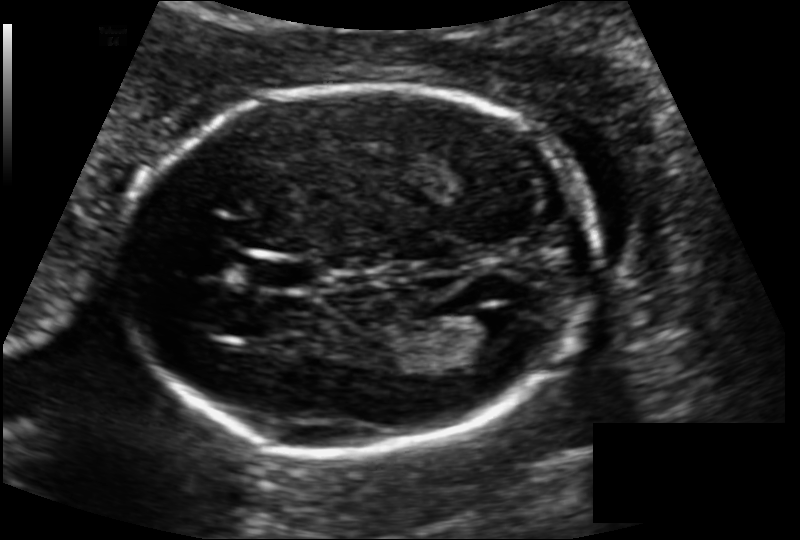
Fetal head ultrasound. Image width: 99.0 mm. Locate the fetal head.

Head: [121,87,601,457]